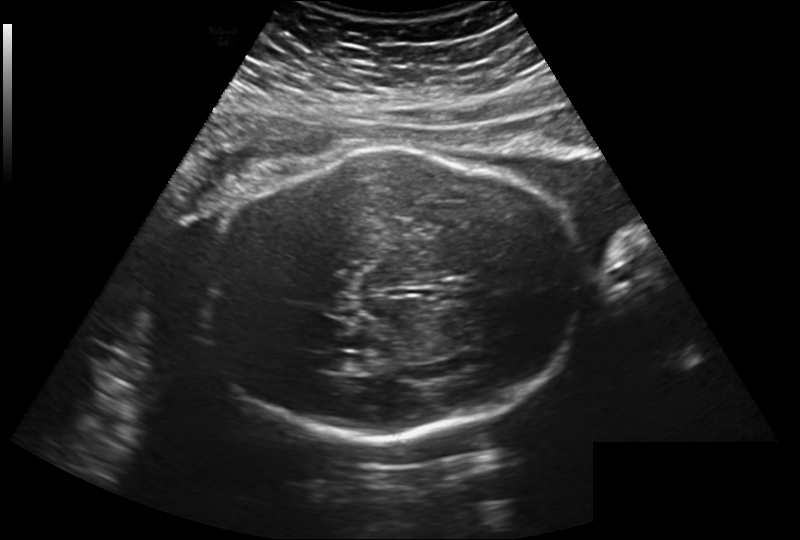
From this fetal ultrasound, estimate the head circumference (image width 208.3 mm).

Head circumference: 277.6 mm.